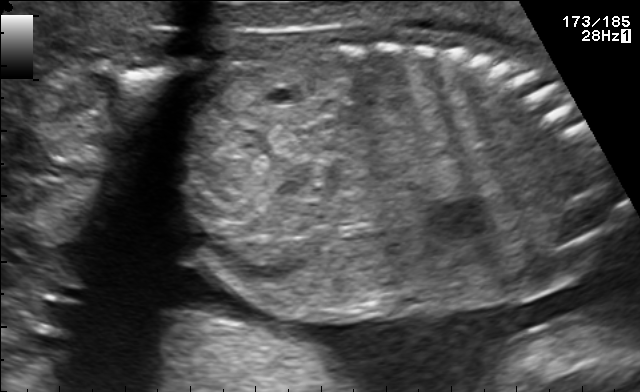
Which standard ultrasound plane is shown: fetal abdomen, fetal brain, fetal femur, fetal thorax, maternal cervix, or other? If it's fetal brain and one of the three standard brain planes (trans-thalamic, trans-cerebellum, trans-ventricular), name which.

Other